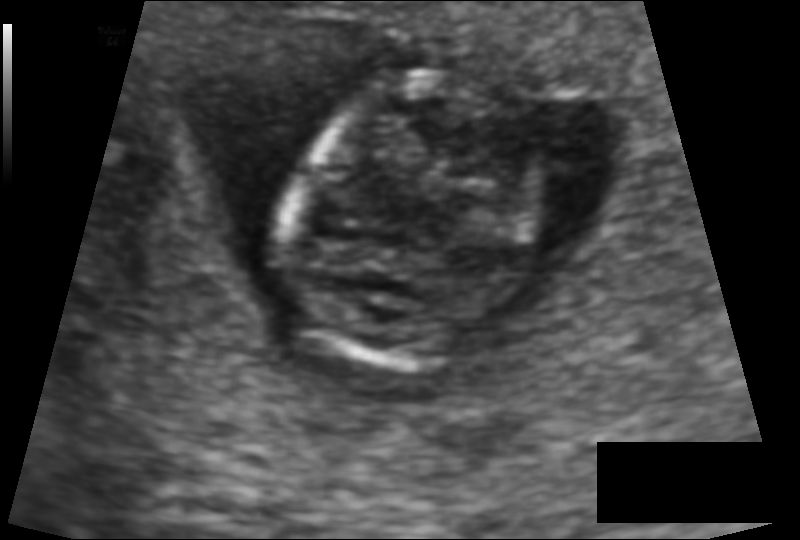
In this fetal head ultrasound, give the bounding box of the fetal head. Image width: 72.8 mm.

[285,73,531,368]